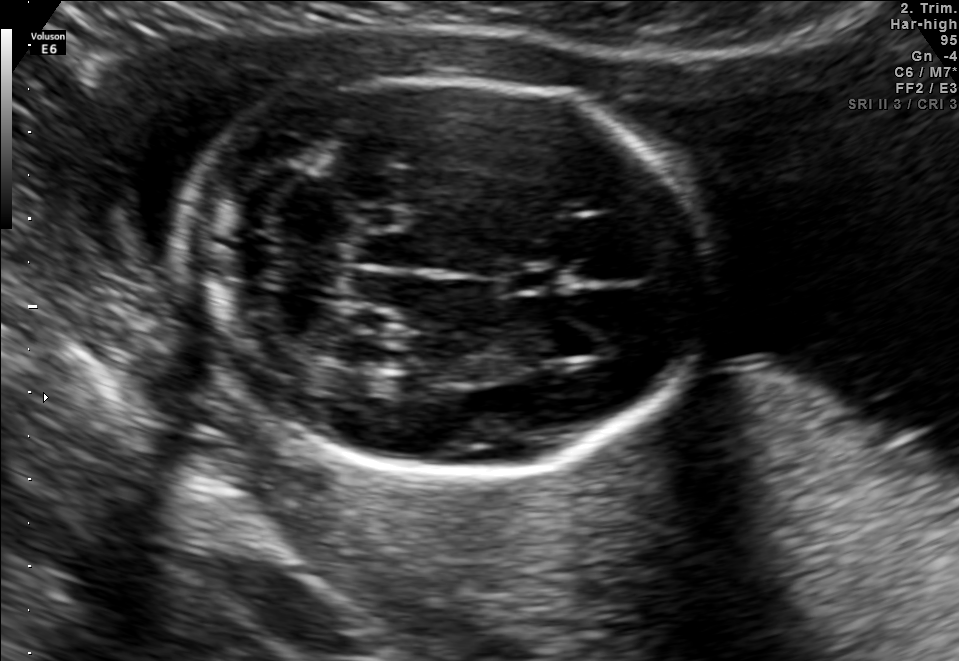
Fetal brain, trans-cerebellum plane. Give [x1,y1,x2,y2] bounding boxes for each visible structure among: fetal head, CSP, LV.

Head: [183,78,714,479]
CSP: [497,265,557,295]